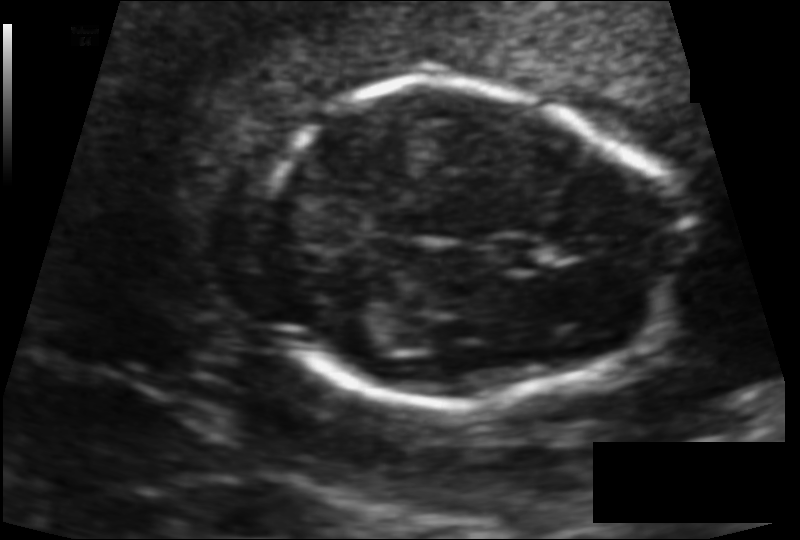
In this fetal head ultrasound, give the bounding box of the fetal head. Image width: 80.4 mm.

[254,84,682,407]